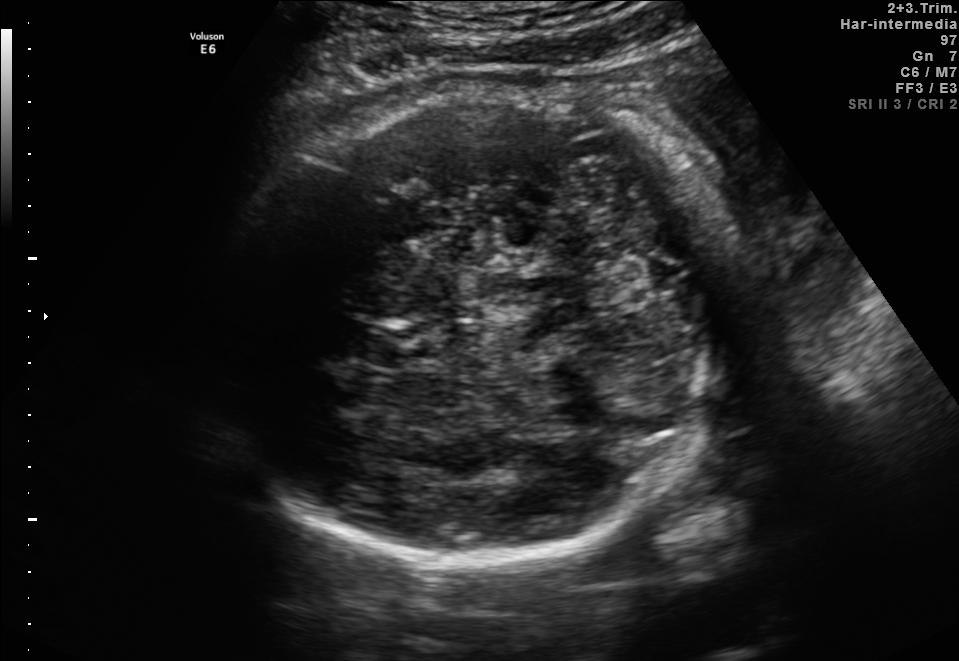
In this fetal brain, trans-thalamic plane, give the bounding box of the fetal head.

[207,90,730,563]